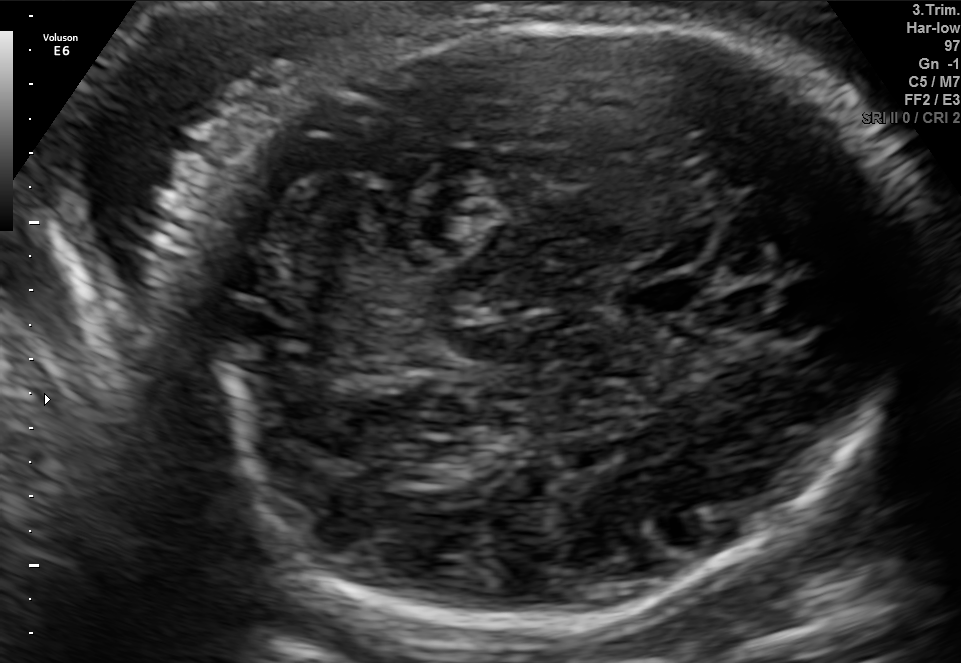
Fetal brain, trans-cerebellum plane. Locate the fetal head.

Head: [201,18,918,623]